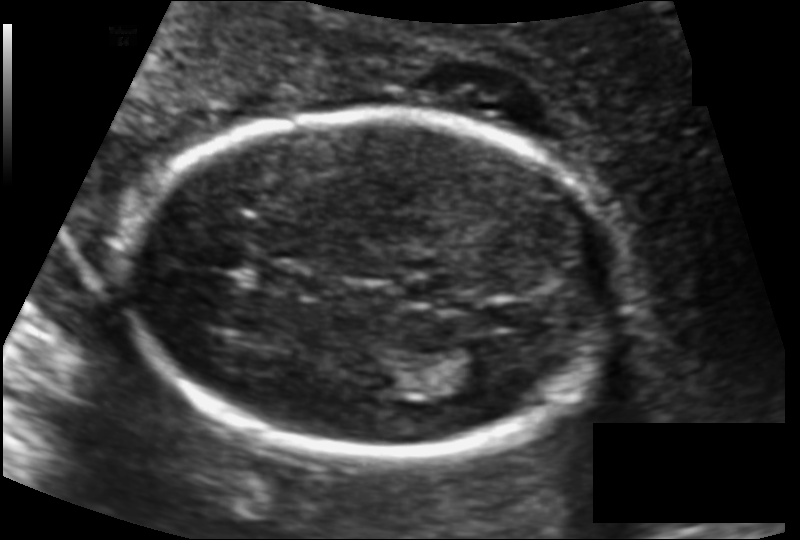
Fetal head ultrasound. Image width: 93.7 mm. Where is the lateral ventricle?

Lateral ventricle bounding box: [437,339,510,393]